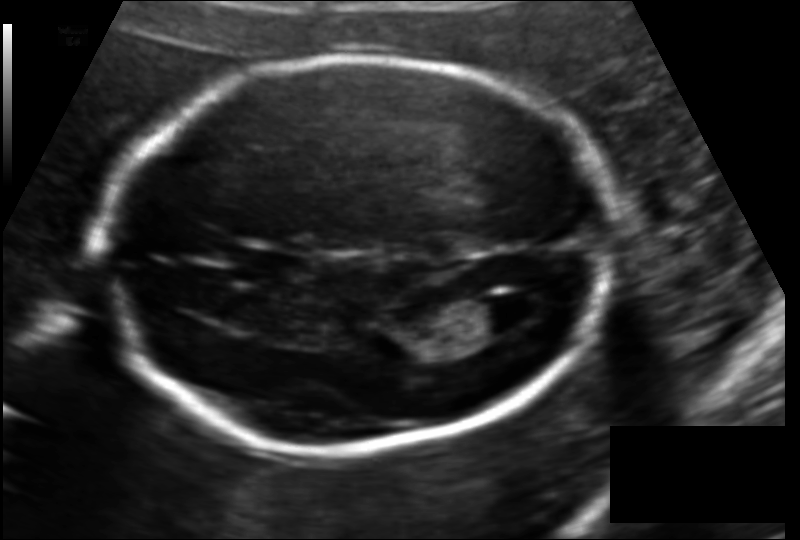
Estimate the fetal head circumference from this 2D ultrasound.

Head circumference: 185.4 mm (image width 101.5 mm).